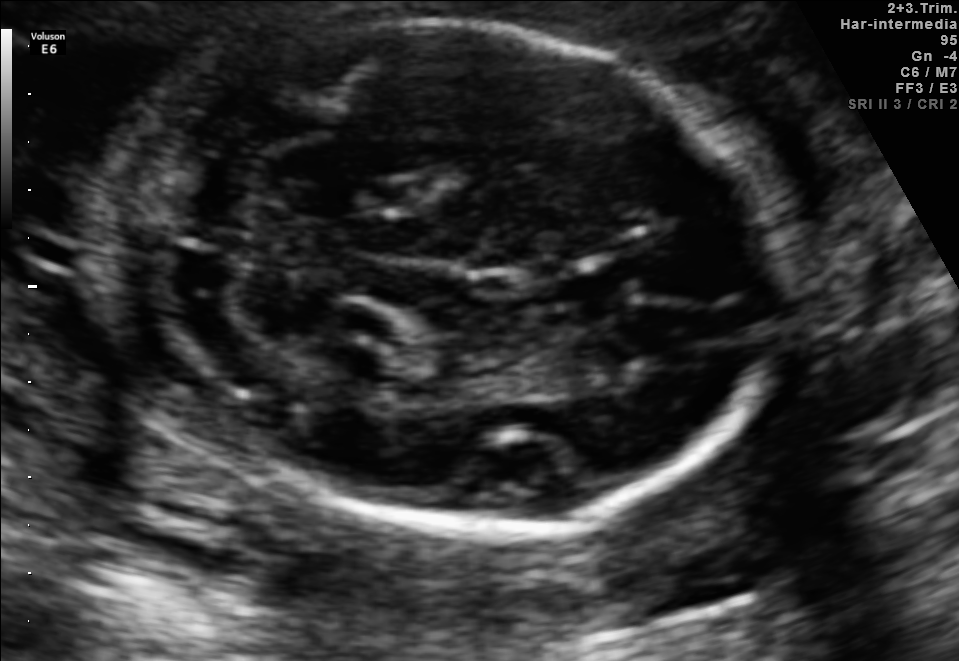
Identify the standard plane in this ultrasound image: fetal abdomen, fetal brain, fetal femur, fetal thorax, maternal cervix, or other. If it's fetal brain and one of the three standard brain planes (trans-thalamic, trans-cerebellum, trans-ventricular), name which.

Fetal brain (trans-cerebellum plane)